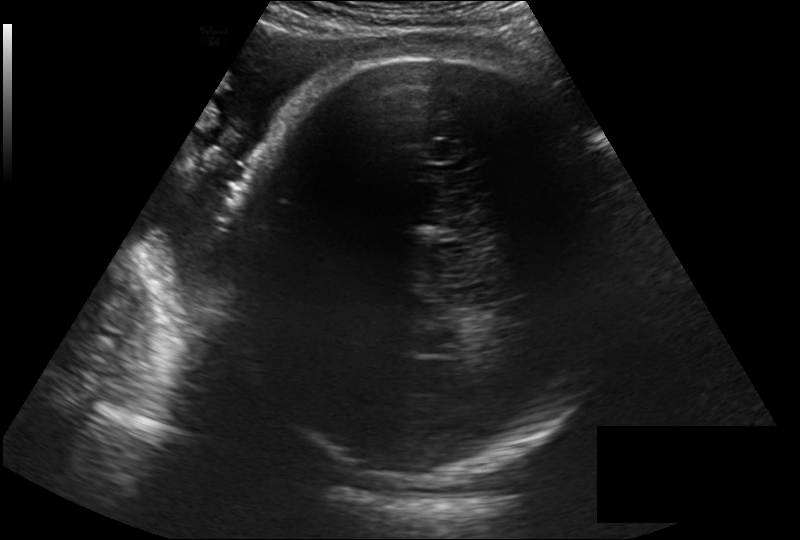
Estimate the fetal head circumference from this 2D ultrasound. Image width: 206.0 mm.

Head circumference: 330.7 mm.